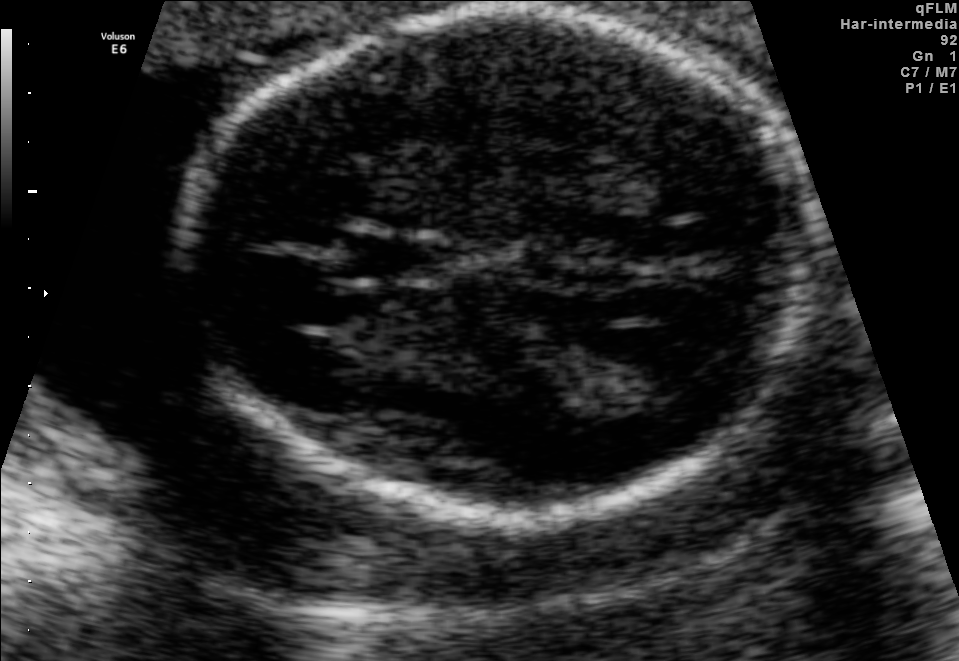
Fetal brain, trans-thalamic plane. Locate the fetal head and, if visible, the cavum septum pellucidum (CSP) and lateral ventricle (LV). Give bounding boxes as [x1,y1,x2,y2].

Head: [184,9,815,506]
CSP: [344,235,437,280]
Lateral ventricle: [572,312,724,424]